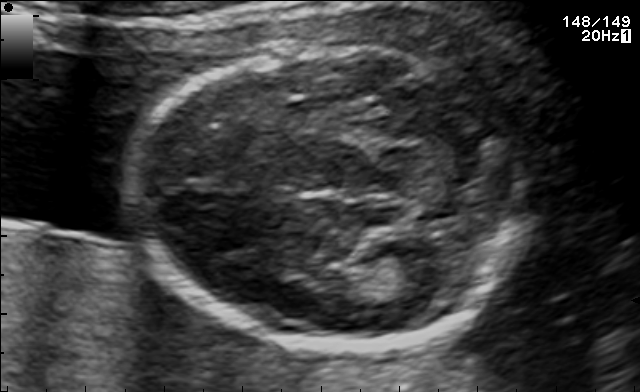
In this fetal brain, trans-thalamic plane, give bounding boxes for the head outline, cavum septum pellucidum (CSP), and lateral ventricle (LV), where visible.

Head: [133,47,521,347]